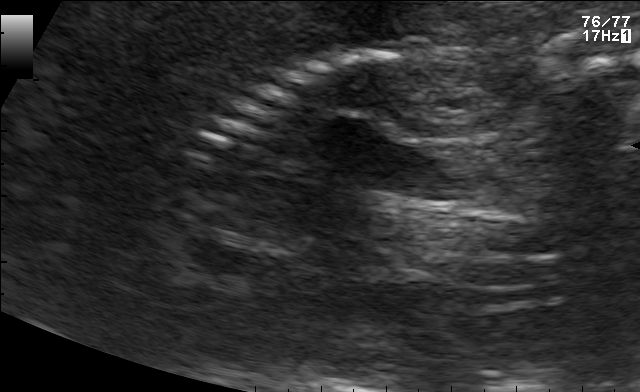
Identify the standard plane in this ultrasound image: fetal abdomen, fetal brain, fetal femur, fetal thorax, maternal cervix, or other. If it's fetal brain and one of the three standard brain planes (trans-thalamic, trans-cerebellum, trans-ventricular), name which.

Other